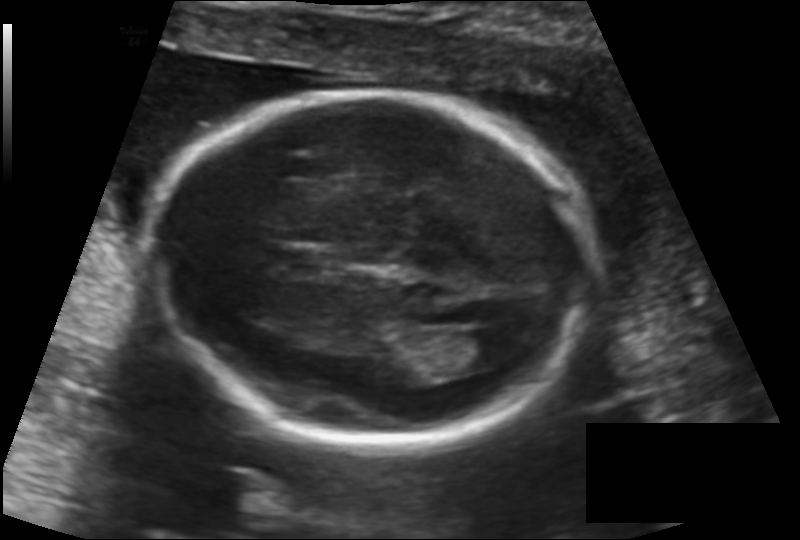
Fetal head ultrasound. Image width: 109.6 mm. Locate the cavum septum pellucidum.

CSP: [278,248,330,276]